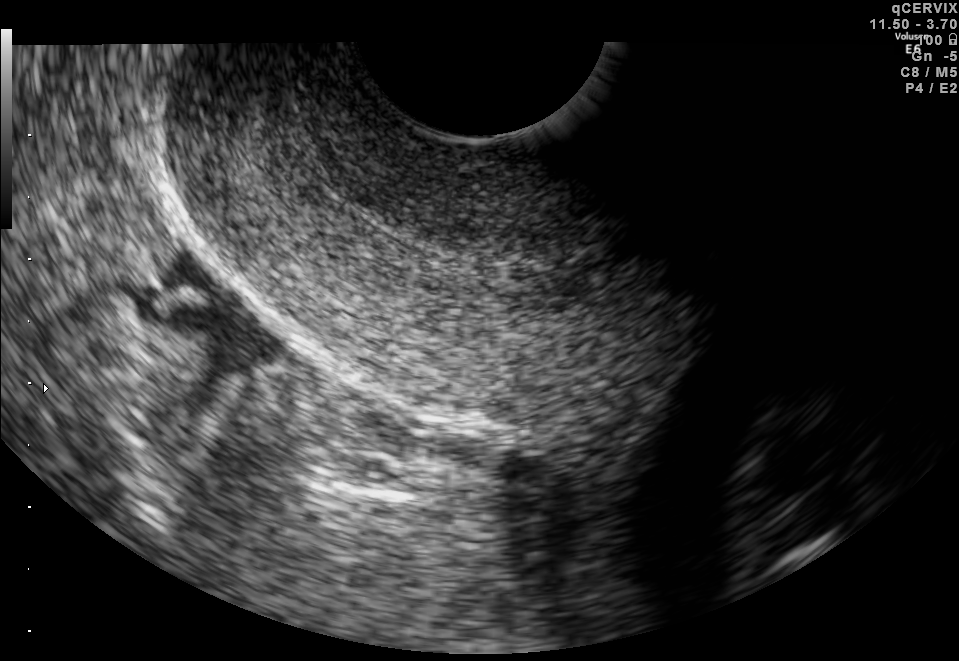
Which standard ultrasound plane is shown: fetal abdomen, fetal brain, fetal femur, fetal thorax, maternal cervix, or other? If it's fetal brain and one of the three standard brain planes (trans-thalamic, trans-cerebellum, trans-ventricular), name which.

Maternal cervix